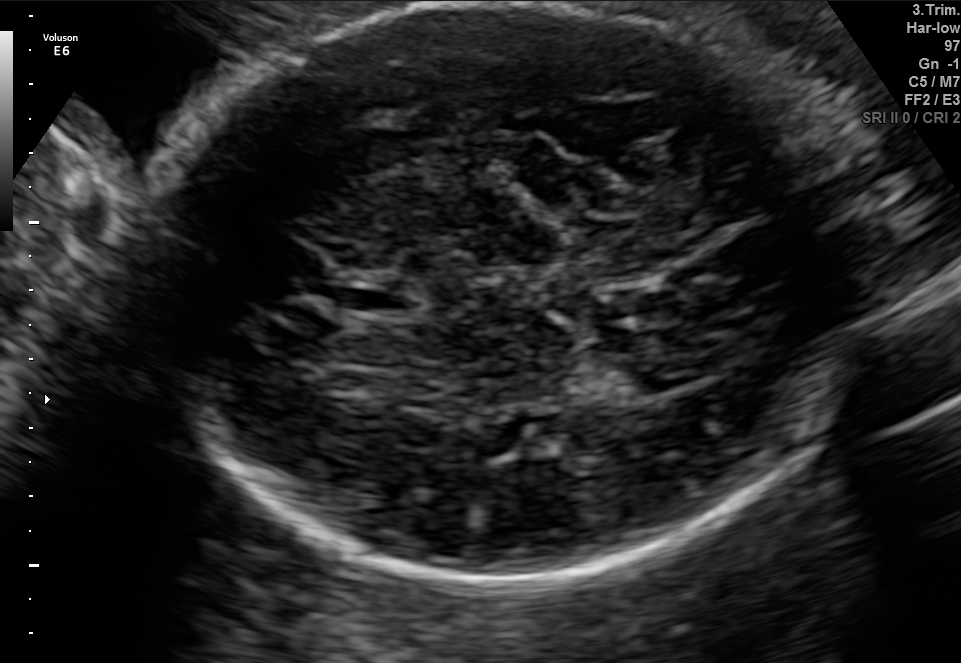
Fetal brain, trans-thalamic plane. Where is the cavum septum pellucidum?

CSP bounding box: [337,282,419,312]